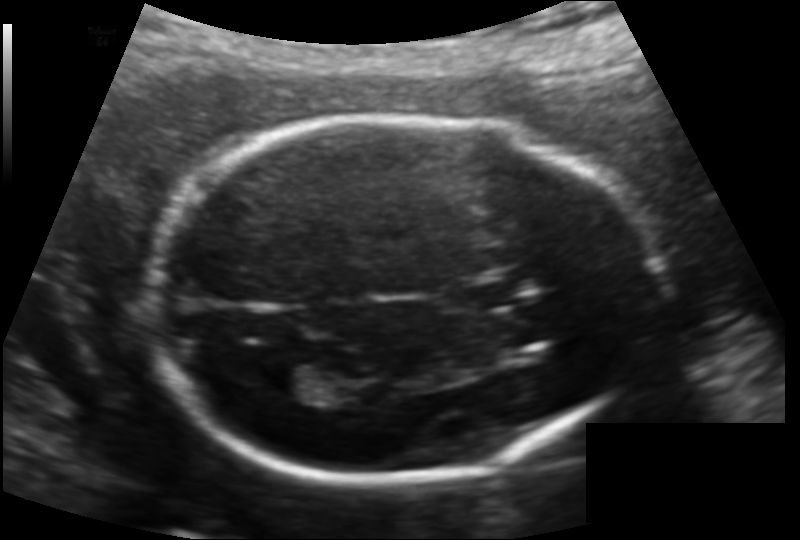
Estimate the fetal head circumference from this 2D ultrasound.

Head circumference: 189.4 mm (image width 105.6 mm).